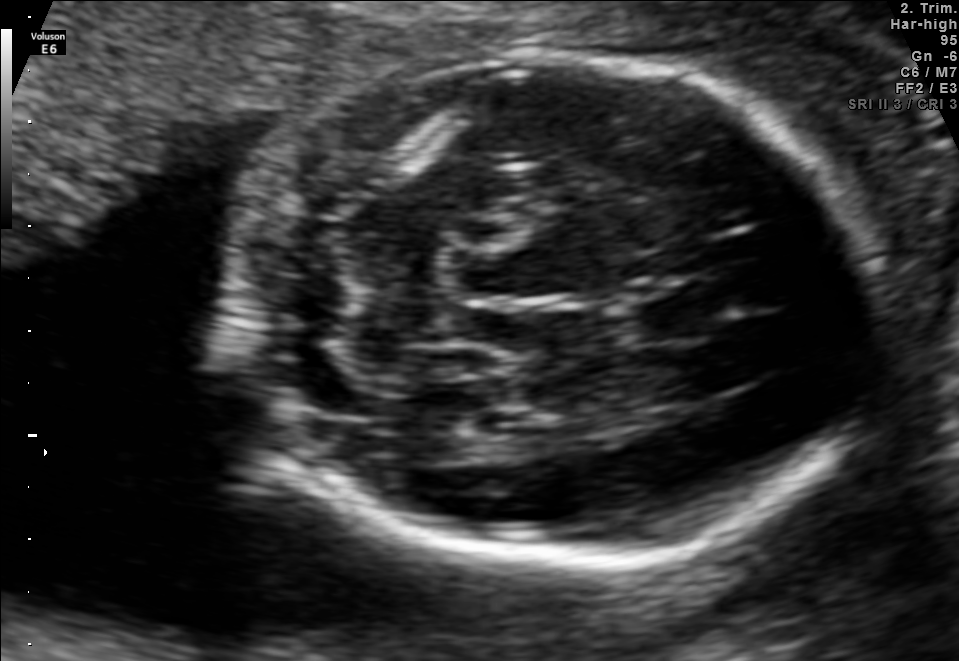
Fetal brain, trans-cerebellum plane. Where is the cavum septum pellucidum?

CSP bounding box: [633,278,725,350]